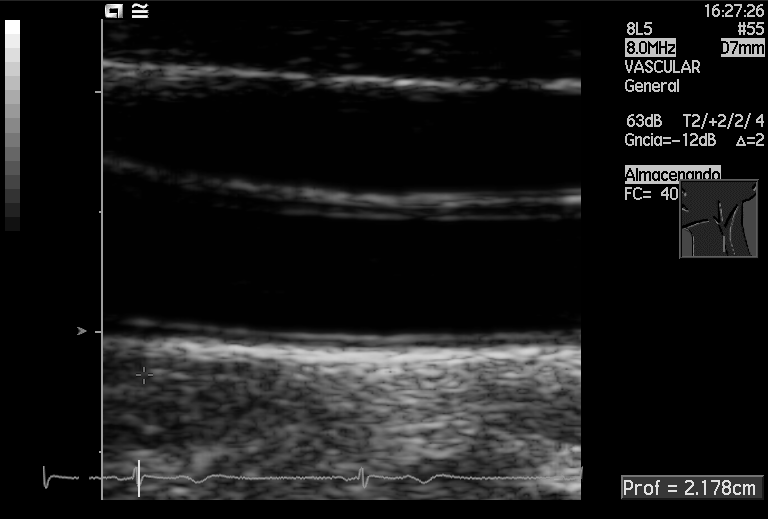
This is a 2D ultrasound frame. Does it show fetal abdomen, fetal brain, fetal femur, fetal thorax, maternal cervix, or other? If it's fetal brain and one of the three standard brain planes (trans-thalamic, trans-cerebellum, trans-ventricular), name which.

Other